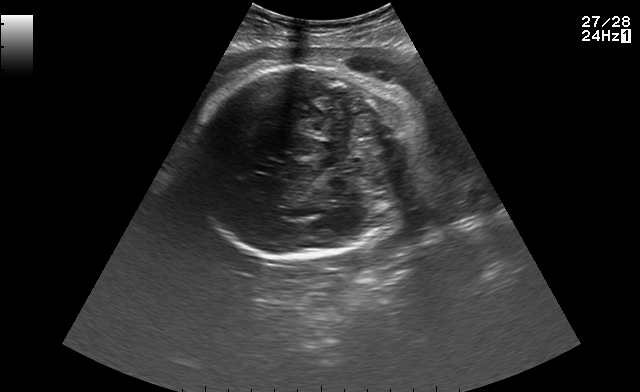
Fetal brain, trans-cerebellum plane. Locate the fetal head and, if visible, the cavum septum pellucidum (CSP) and lateral ventricle (LV). Give bounding boxes as [x1,y1,x2,y2].

Head: [192,63,411,259]